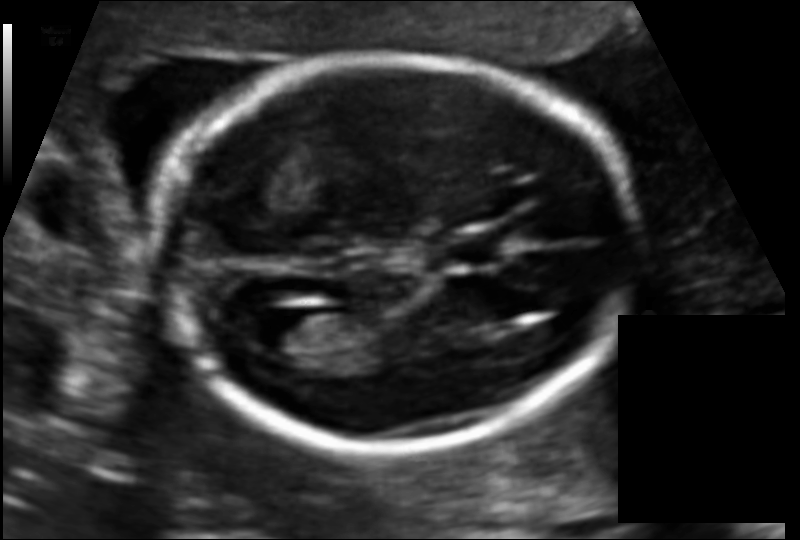
Measure the fetal head circumference shown in this ultrasound image. Image width: 87.1 mm.

Head circumference: 157.7 mm.